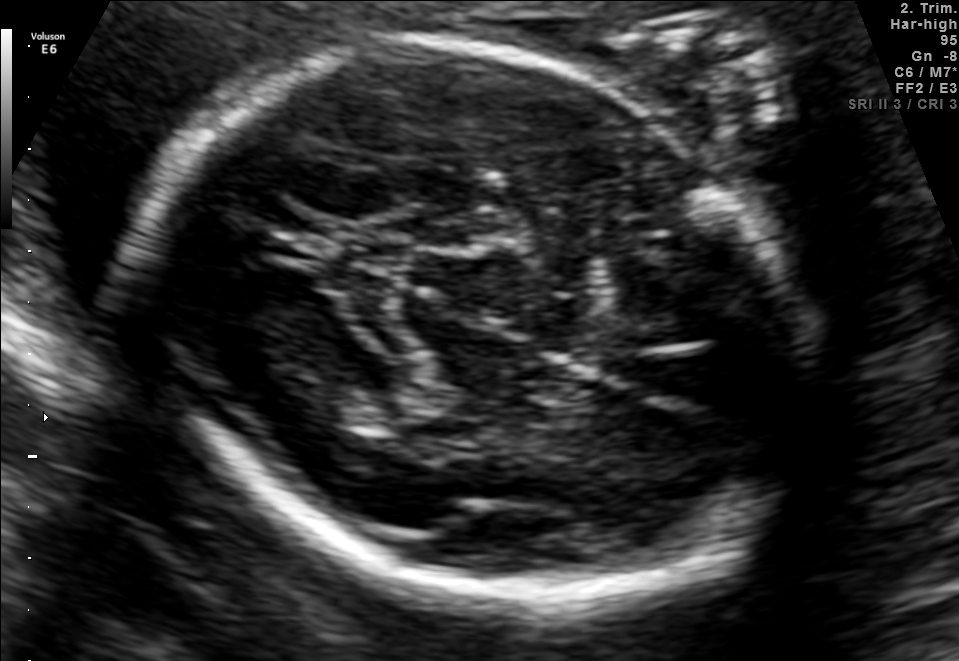
Classify this ultrasound image as one of these — fetal abdomen, fetal brain, fetal femur, fetal thorax, maternal cervix, or other. If it's fetal brain and one of the three standard brain planes (trans-thalamic, trans-cerebellum, trans-ventricular), name which.

Fetal brain (trans-thalamic plane)